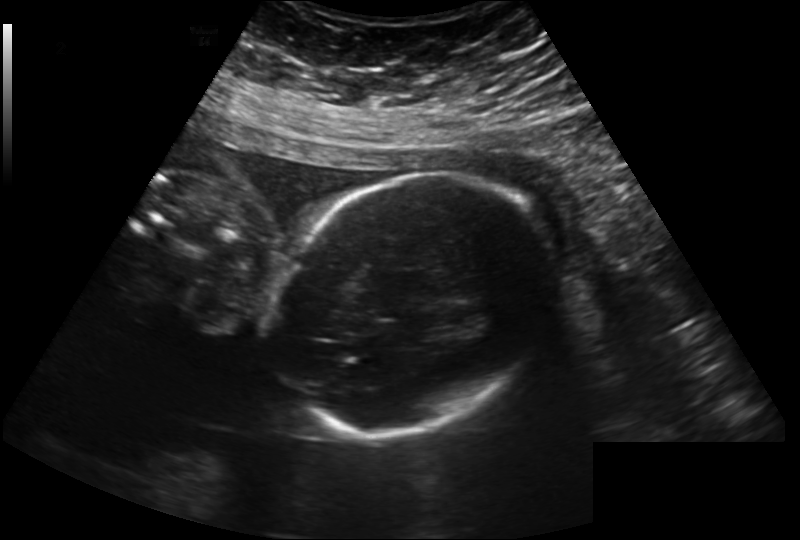
What is the fetal head circumference? Image width is 177.4 mm.

193.0 mm